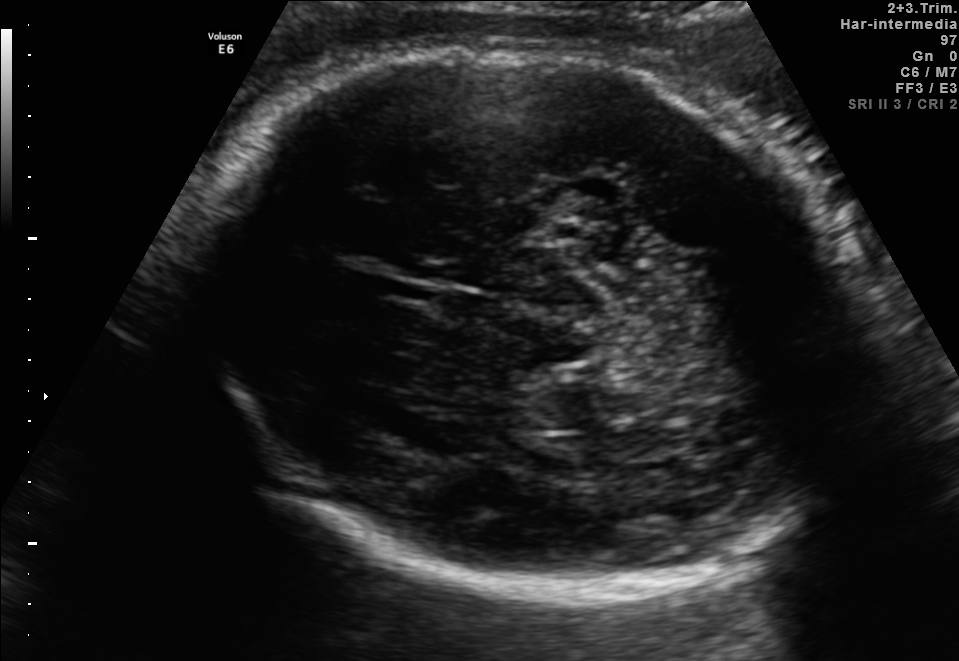
This is a 2D ultrasound frame. Does it show fetal abdomen, fetal brain, fetal femur, fetal thorax, maternal cervix, or other? If it's fetal brain and one of the three standard brain planes (trans-thalamic, trans-cerebellum, trans-ventricular), name which.

Fetal brain (trans-thalamic plane)